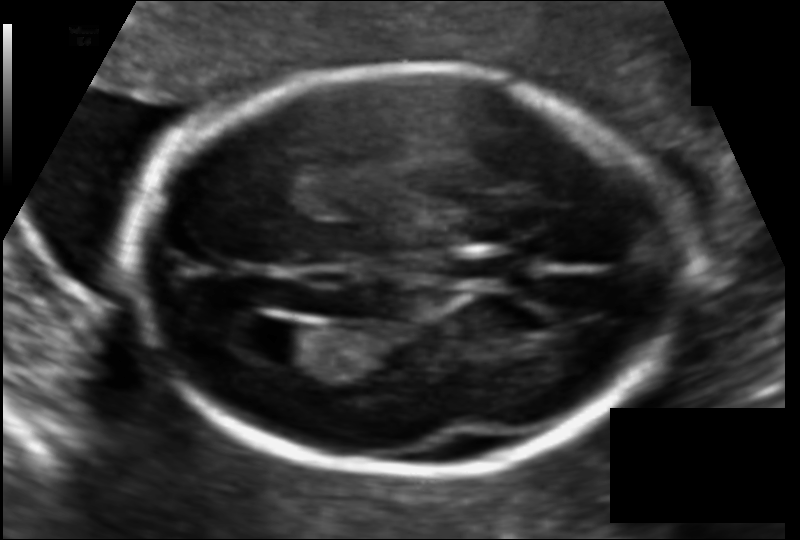
Fetal head ultrasound. Image width: 89.2 mm. Where is the fetal head?

Head bounding box: [131,65,676,471]